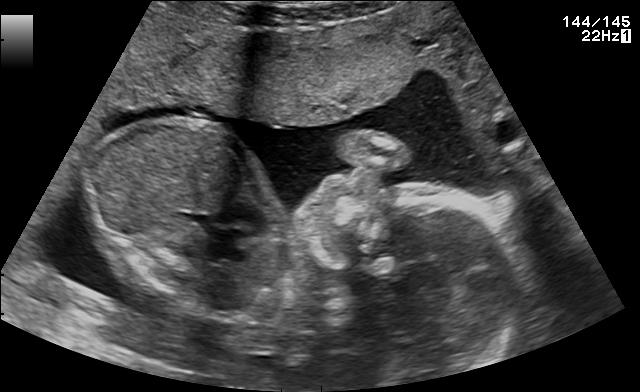
Classify this ultrasound image as one of these — fetal abdomen, fetal brain, fetal femur, fetal thorax, maternal cervix, or other. If it's fetal brain and one of the three standard brain planes (trans-thalamic, trans-cerebellum, trans-ventricular), name which.

Other